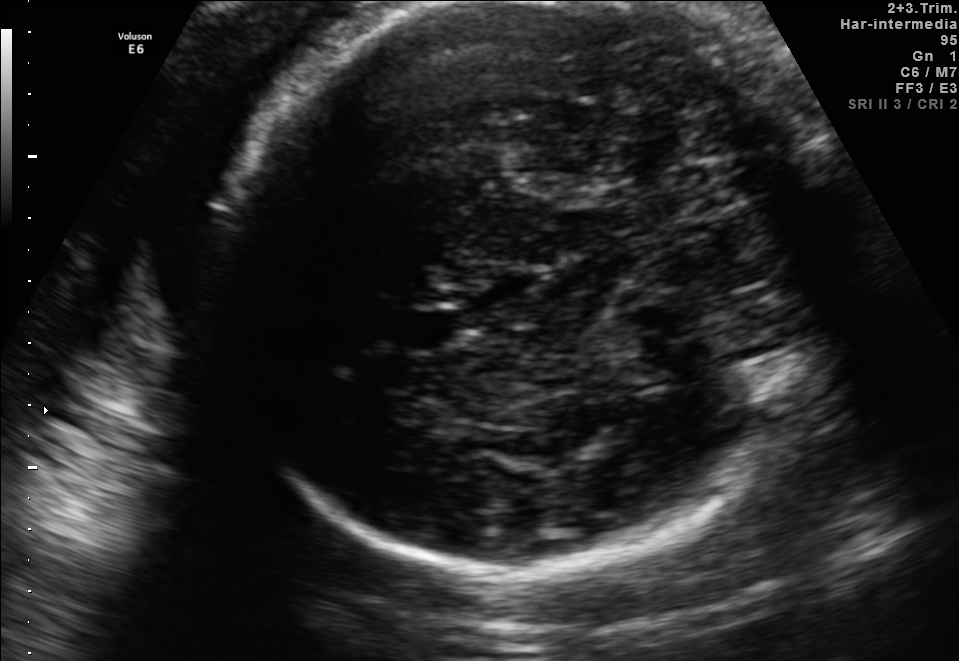
Fetal brain, trans-thalamic plane. Where is the cavum septum pellucidum?

CSP bounding box: [398,307,455,352]